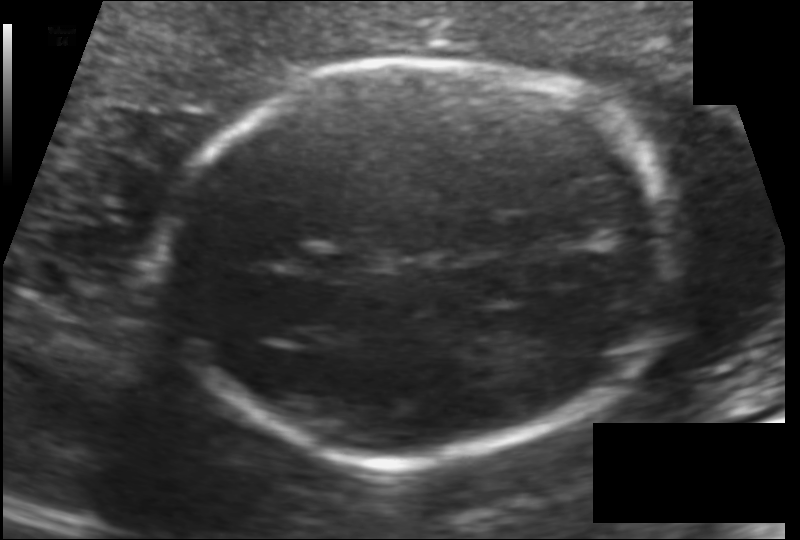
From this fetal ultrasound, estimate the head circumference (image width 95.9 mm).

Head circumference: 176.9 mm.